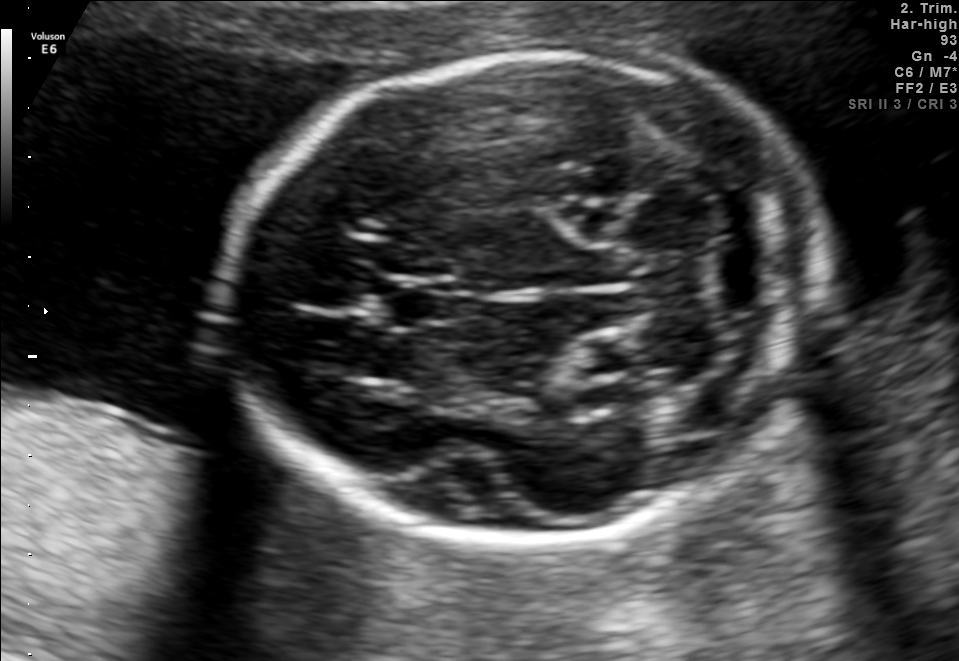
In this fetal brain, trans-cerebellum plane, give the bounding box of the fetal head.

[228,54,819,539]